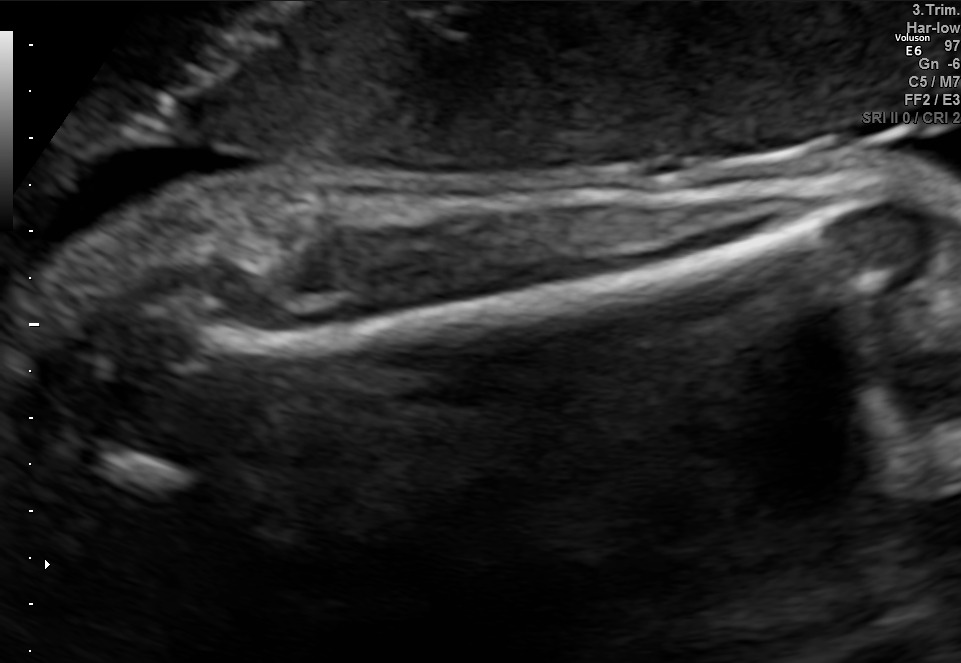
This is a 2D ultrasound frame. Does it show fetal abdomen, fetal brain, fetal femur, fetal thorax, maternal cervix, or other? If it's fetal brain and one of the three standard brain planes (trans-thalamic, trans-cerebellum, trans-ventricular), name which.

Fetal femur